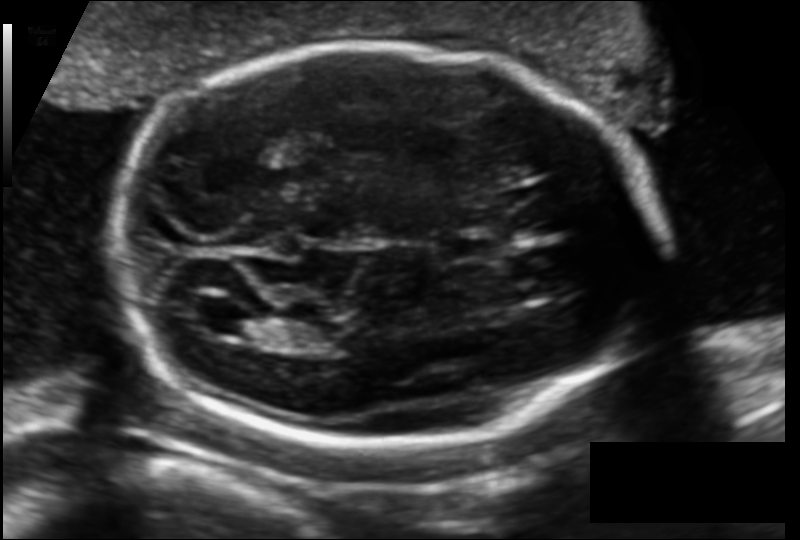
Fetal head ultrasound. Image width: 103.4 mm. Locate the cavum septum pellucidum.

CSP: [437,228,507,266]